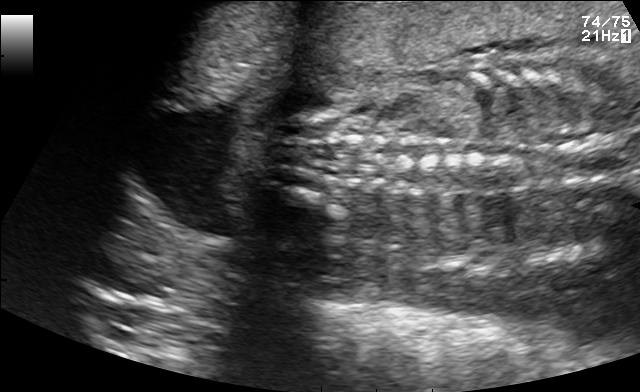
Which standard ultrasound plane is shown: fetal abdomen, fetal brain, fetal femur, fetal thorax, maternal cervix, or other? If it's fetal brain and one of the three standard brain planes (trans-thalamic, trans-cerebellum, trans-ventricular), name which.

Other